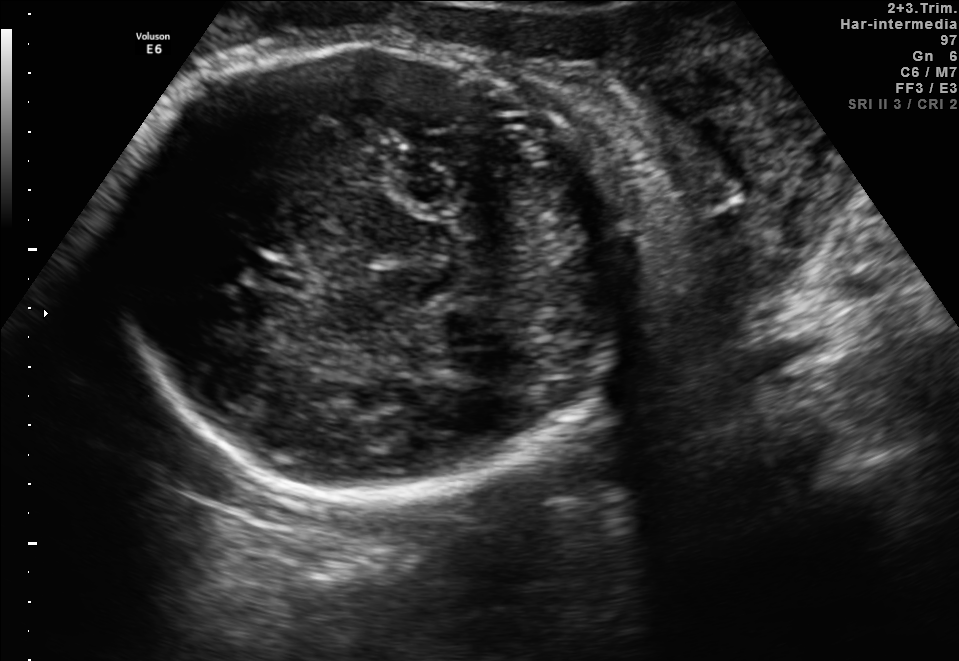
Fetal brain, trans-thalamic plane. Where is the cavum septum pellucidum?

CSP bounding box: [243,247,316,296]